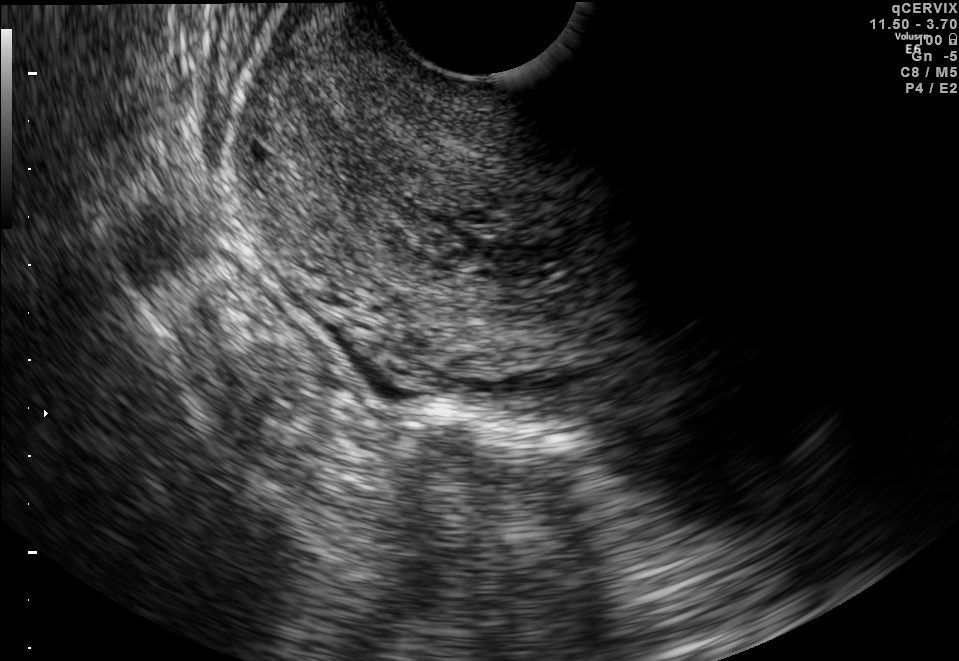
Identify the standard plane in this ultrasound image: fetal abdomen, fetal brain, fetal femur, fetal thorax, maternal cervix, or other. If it's fetal brain and one of the three standard brain planes (trans-thalamic, trans-cerebellum, trans-ventricular), name which.

Maternal cervix